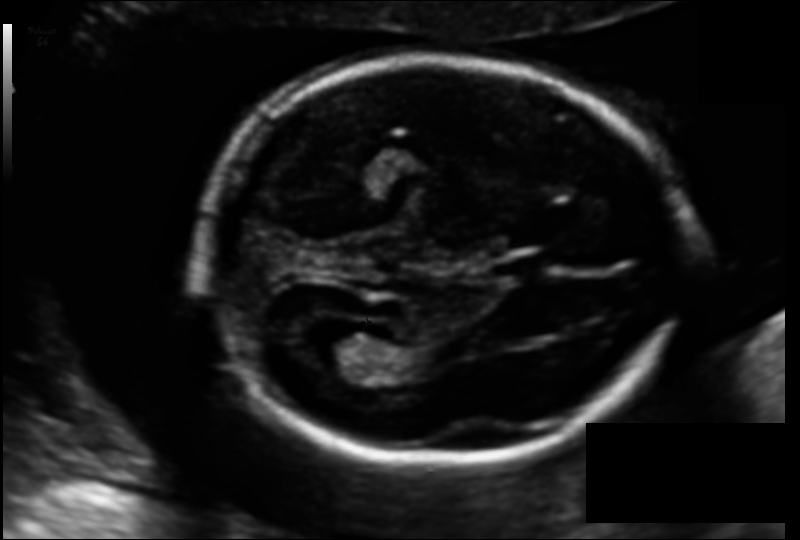
Fetal head ultrasound. Image width: 97.9 mm. Locate the lateral ventricle.

Lateral ventricle: [297,313,386,386]